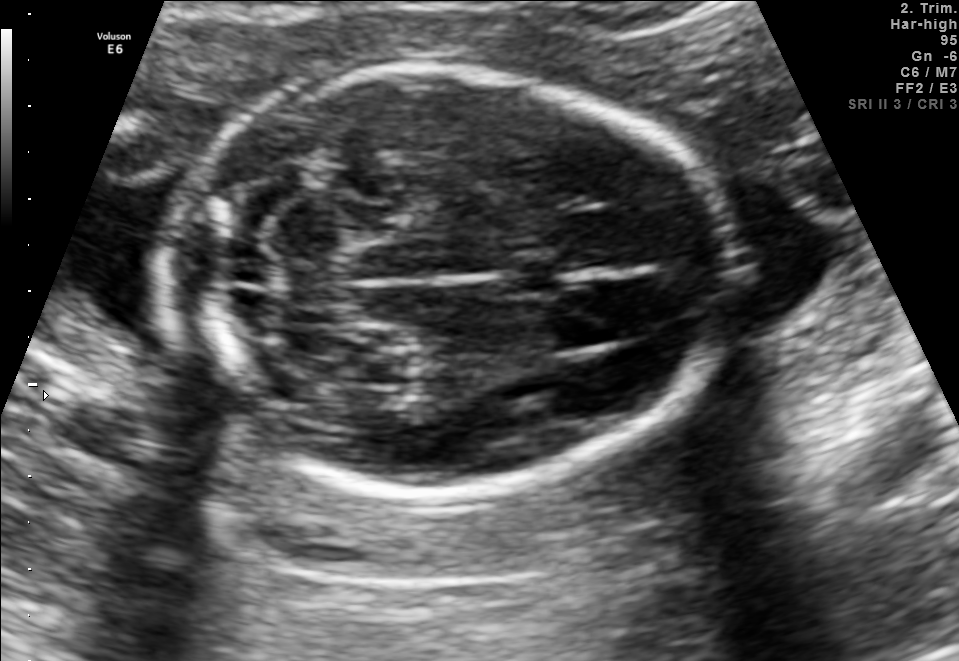
Fetal brain, trans-cerebellum plane. Where is the cavum septum pellucidum?

CSP bounding box: [496,255,565,298]